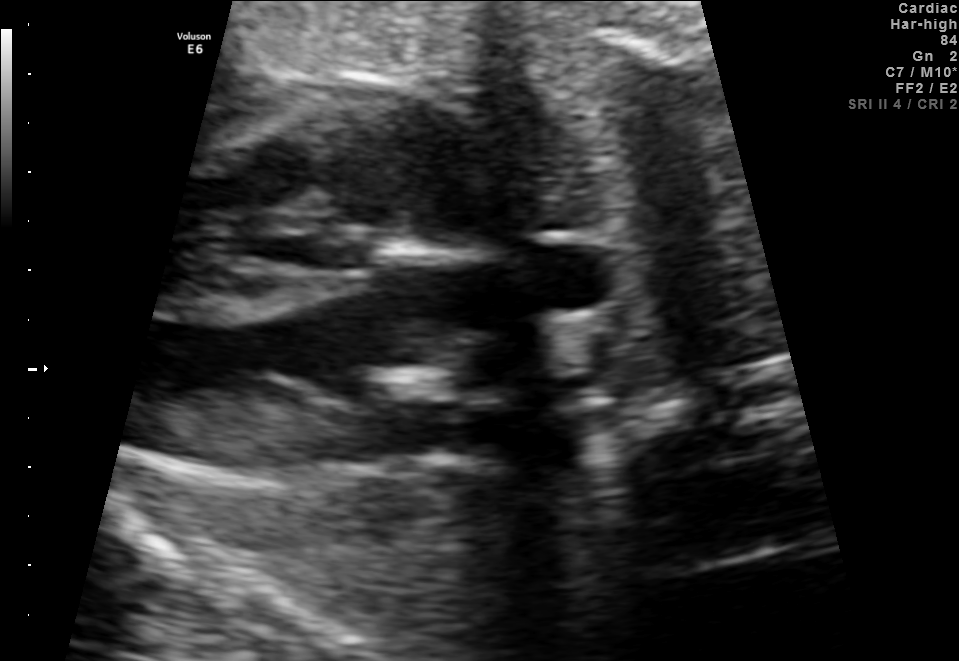
Which standard ultrasound plane is shown: fetal abdomen, fetal brain, fetal femur, fetal thorax, maternal cervix, or other? If it's fetal brain and one of the three standard brain planes (trans-thalamic, trans-cerebellum, trans-ventricular), name which.

Fetal thorax